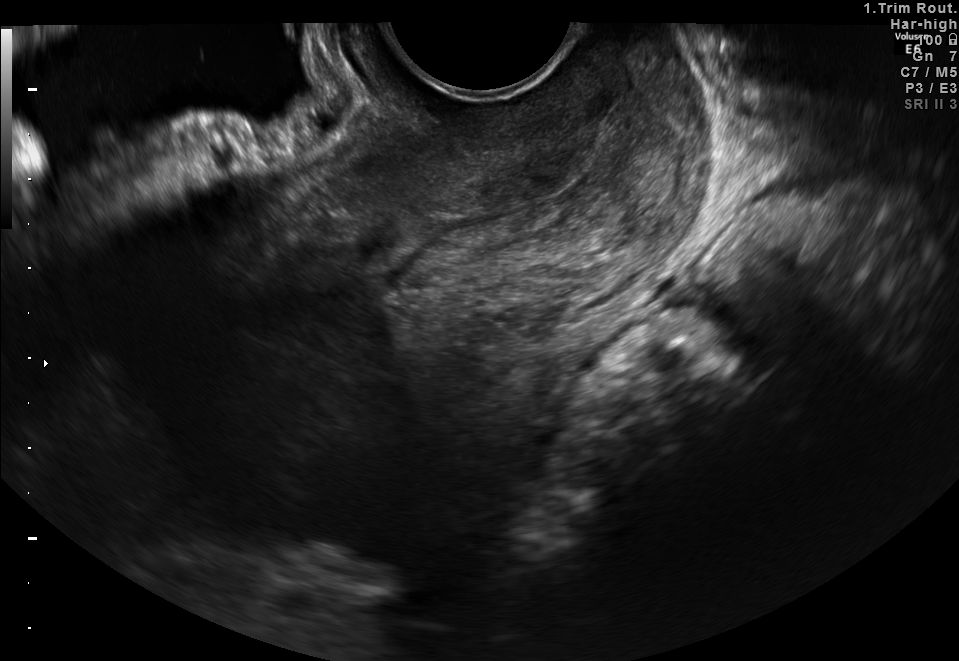
Which standard ultrasound plane is shown: fetal abdomen, fetal brain, fetal femur, fetal thorax, maternal cervix, or other? If it's fetal brain and one of the three standard brain planes (trans-thalamic, trans-cerebellum, trans-ventricular), name which.

Maternal cervix